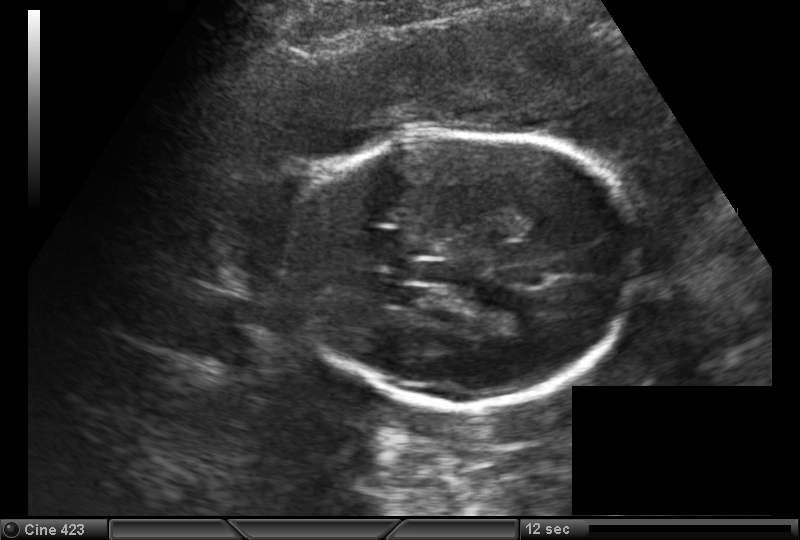
In this fetal head ultrasound, give the bounding box of the cavum septum pellucidum. Image width: 138.2 mm.

[402,260,451,282]